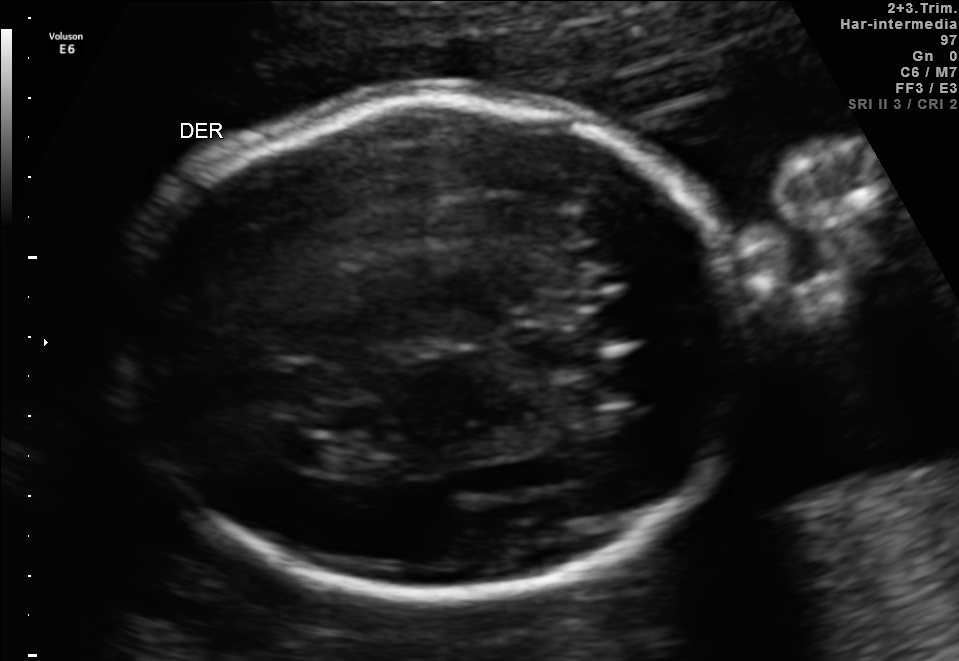
Fetal brain, trans-ventricular plane. Where is the fetal head?

Head bounding box: [105,86,770,603]